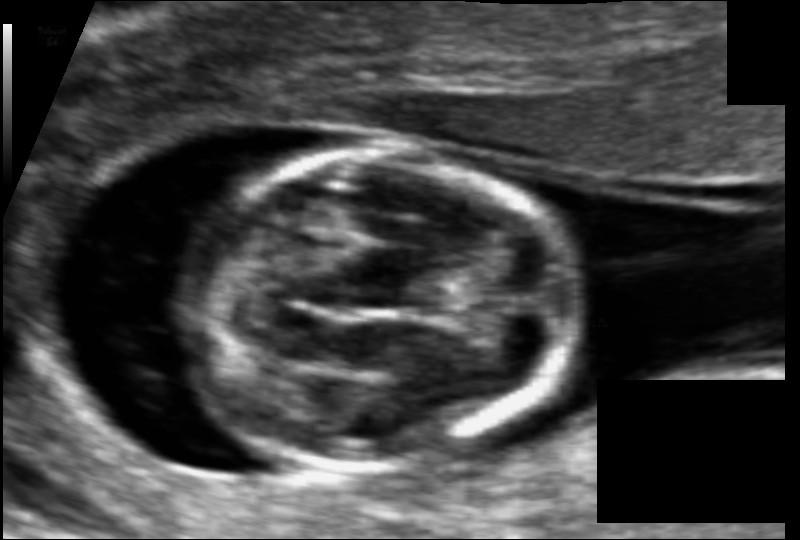
From this fetal ultrasound, estimate the head circumference (image width 53.6 mm).

Head circumference: 79.0 mm.